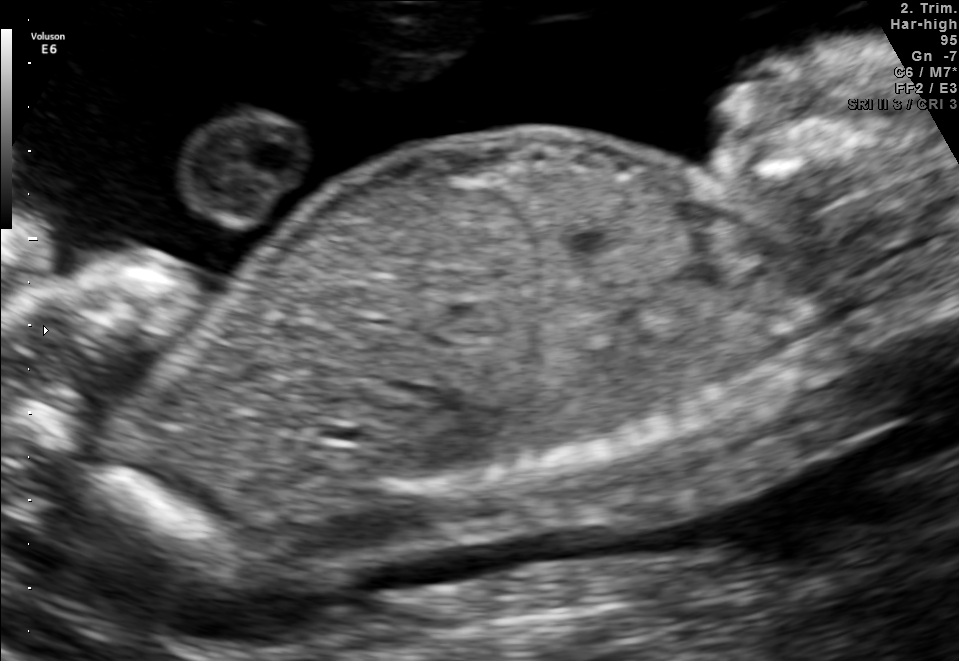
Classify this ultrasound image as one of these — fetal abdomen, fetal brain, fetal femur, fetal thorax, maternal cervix, or other. If it's fetal brain and one of the three standard brain planes (trans-thalamic, trans-cerebellum, trans-ventricular), name which.

Other